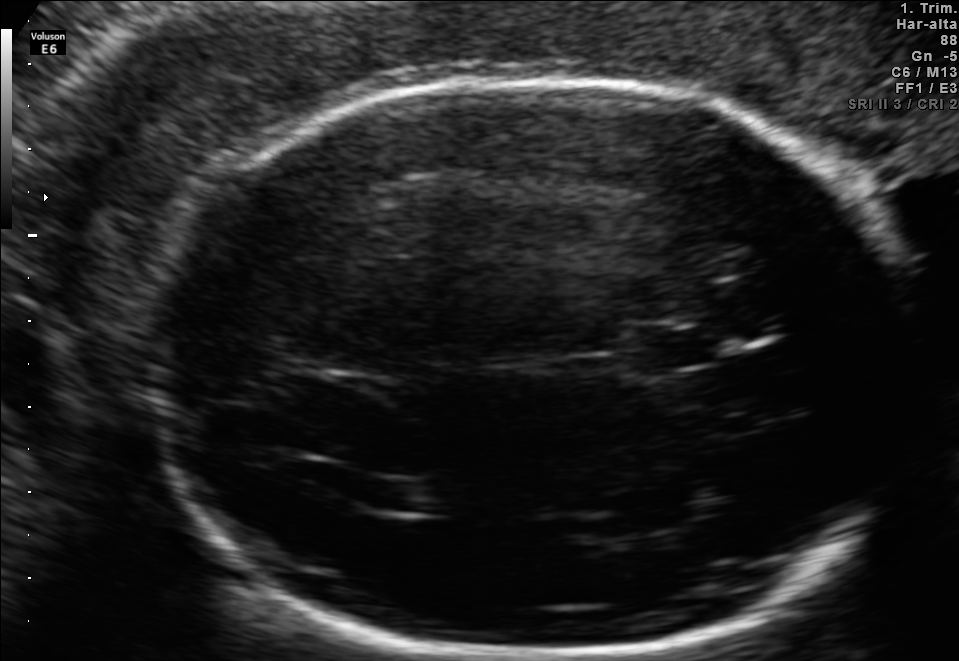
In this fetal brain, trans-thalamic plane, give the bounding box of the cavum septum pellucidum.

[633,325,722,373]